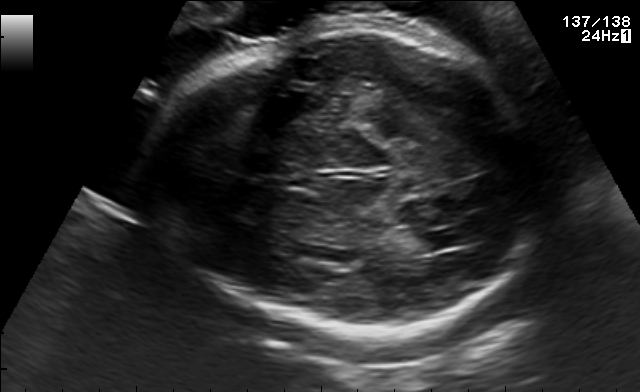
Fetal brain, trans-thalamic plane. Where is the lateral ventricle?

Lateral ventricle bounding box: [411,224,474,255]